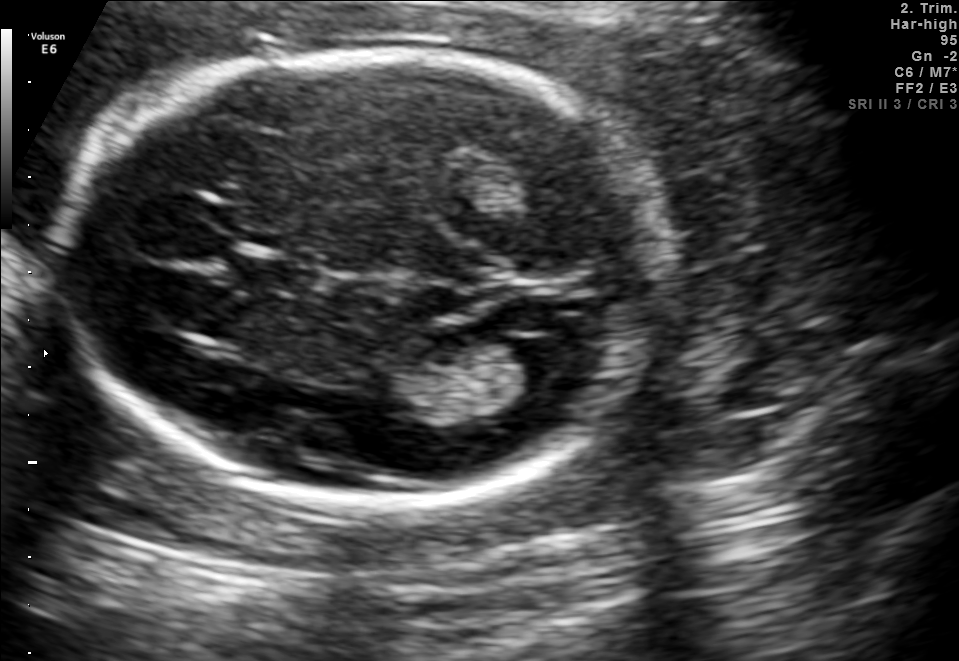
Fetal brain, trans-ventricular plane. Where is the fetal head?

Head bounding box: [54,47,677,506]